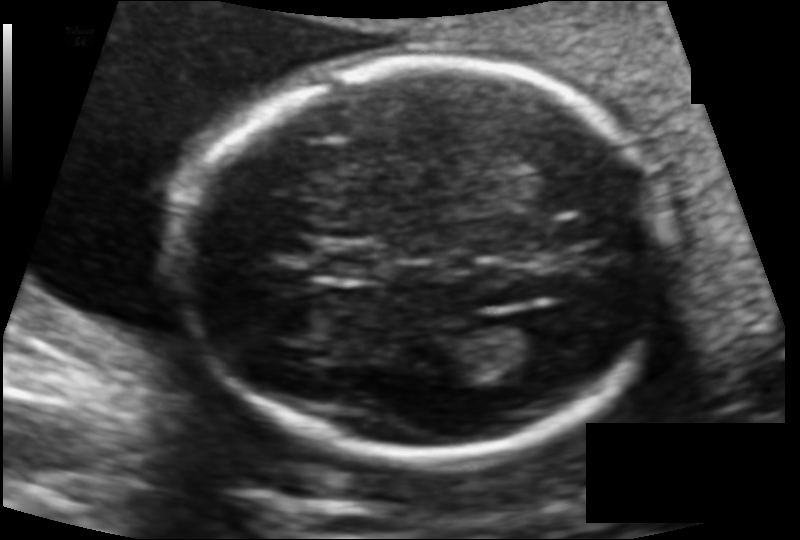
In this fetal head ultrasound, give the bounding box of the lateral ventricle. Image width: 91.4 mm.

[478,312,564,376]